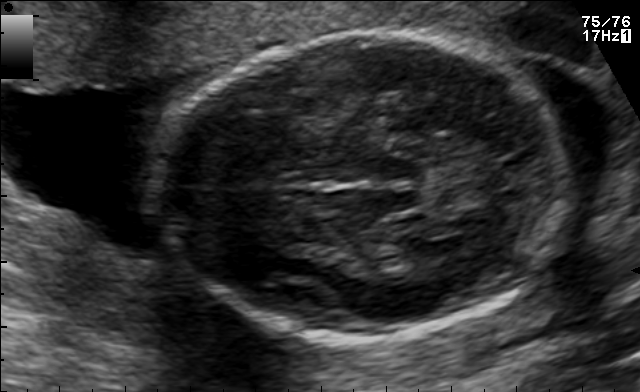
Fetal brain, trans-thalamic plane. Where is the fetal head?

Head bounding box: [155,31,567,339]